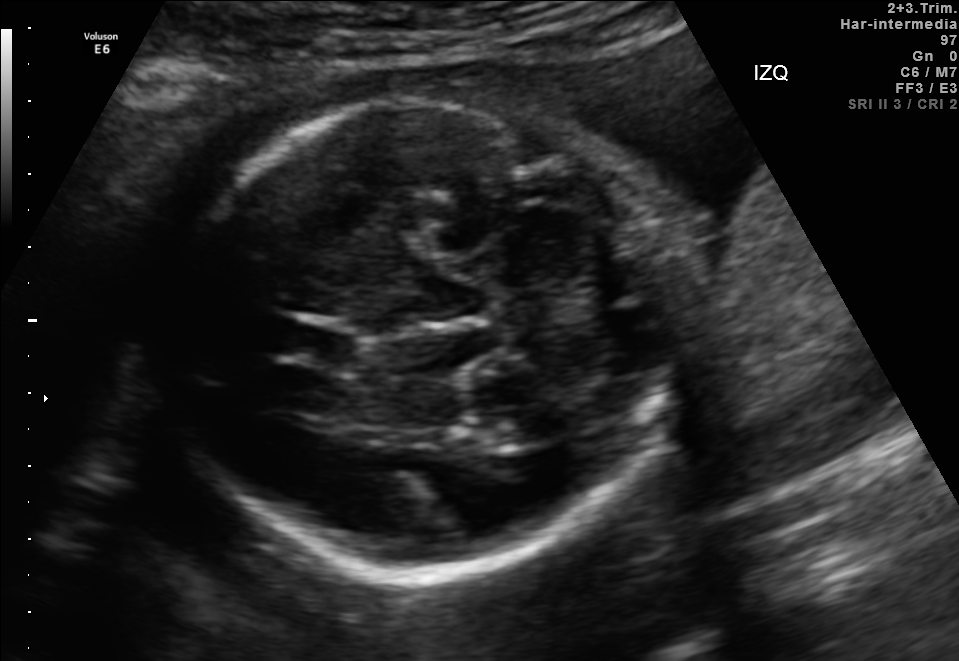
In this fetal brain, trans-cerebellum plane, give bounding boxes for the head outline, cavum septum pellucidum (CSP), and lateral ventricle (LV), where visible.

Head: [169,94,704,577]
CSP: [278,315,362,372]